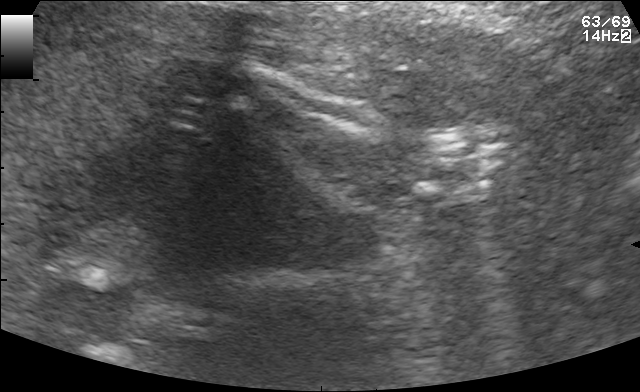
Identify the standard plane in this ultrasound image: fetal abdomen, fetal brain, fetal femur, fetal thorax, maternal cervix, or other. If it's fetal brain and one of the three standard brain planes (trans-thalamic, trans-cerebellum, trans-ventricular), name which.

Other